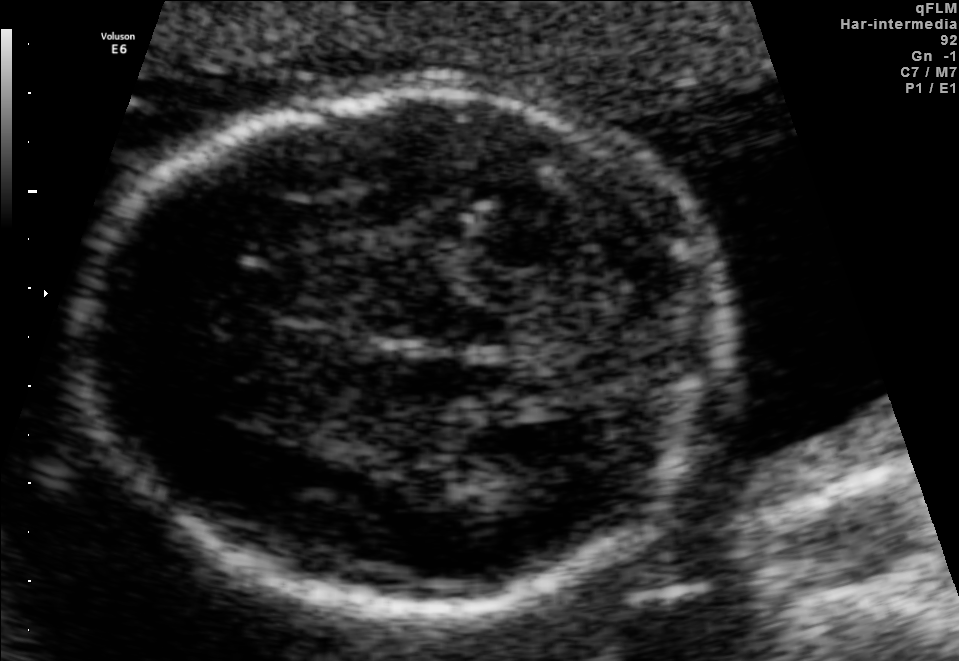
Fetal brain, trans-thalamic plane. Locate the fetal head.

Head: [77,91,740,604]